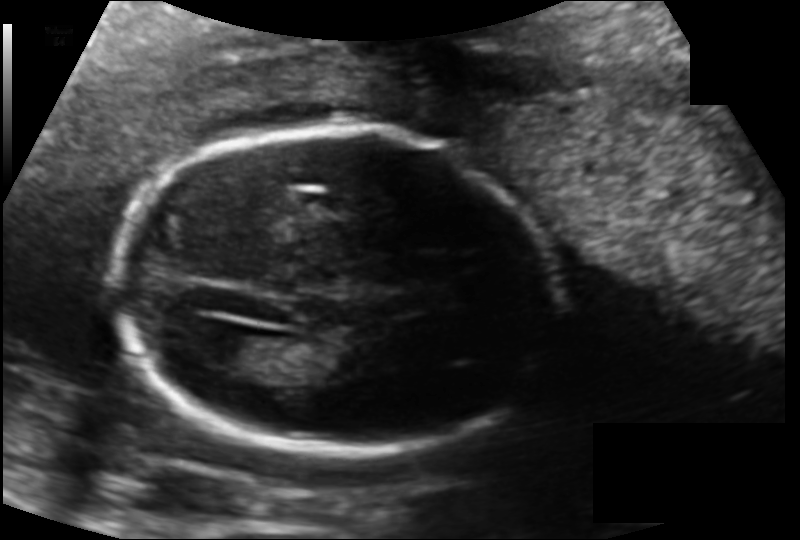
Estimate the fetal head circumference from this 2D ultrasound. Image width: 107.0 mm.

Head circumference: 167.5 mm.